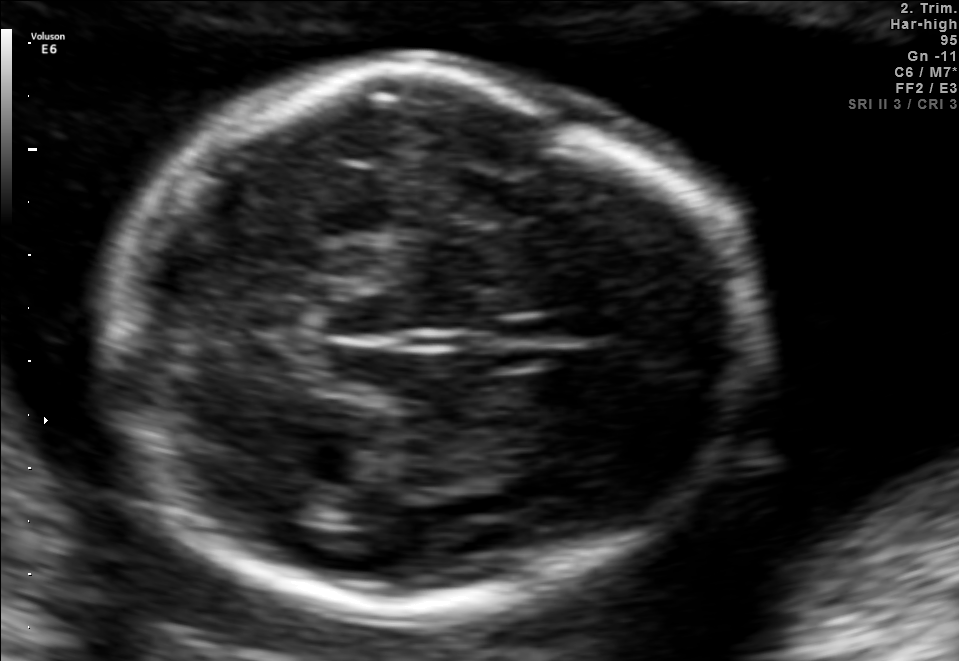
In this fetal brain, trans-thalamic plane, give the bounding box of the lateral ventricle.

[281,480,352,527]